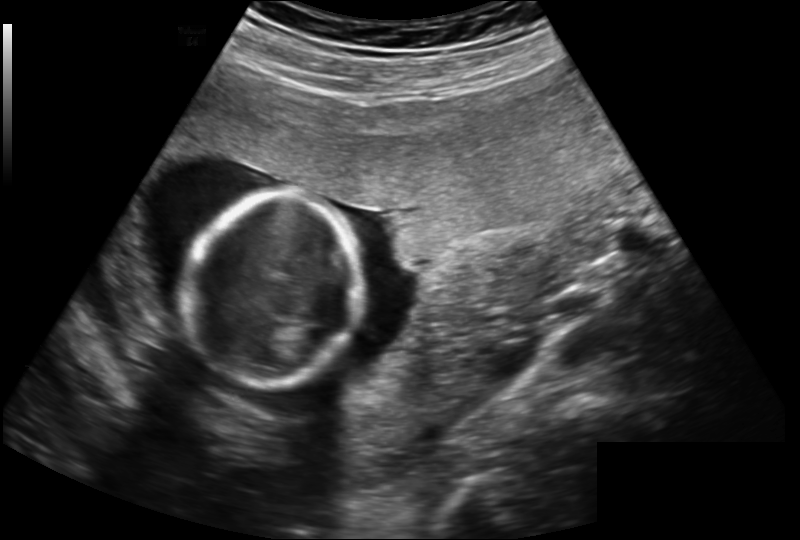
Estimate the fetal head circumference from this 2D ultrasound. Image width: 161.5 mm.

Head circumference: 120.1 mm.